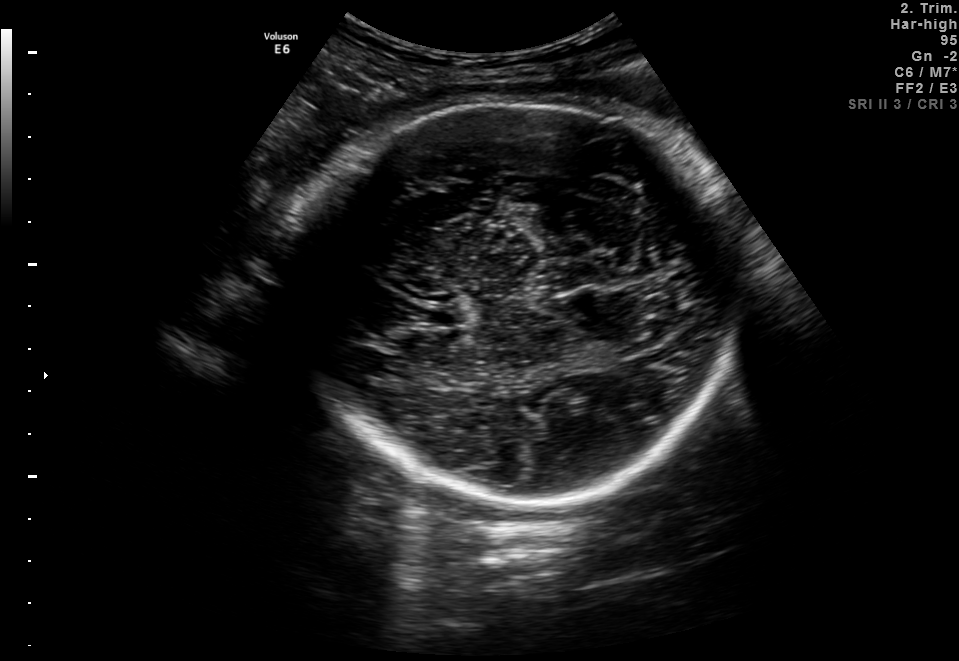
Fetal brain, trans-thalamic plane. Give [x1,y1,x2,y2] bounding boxes for each visible structure among: fetal head, CSP, LV.

Head: [286,100,735,503]
CSP: [413,301,464,331]